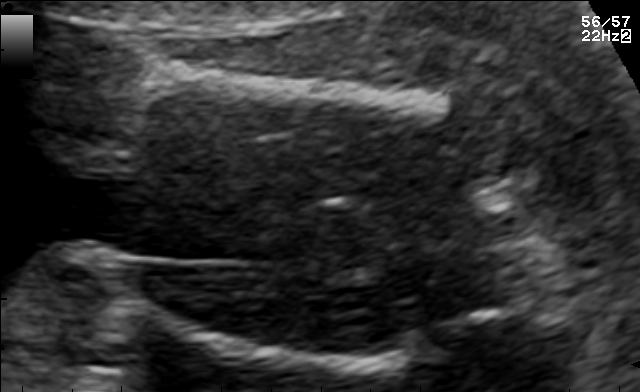
Which standard ultrasound plane is shown: fetal abdomen, fetal brain, fetal femur, fetal thorax, maternal cervix, or other? If it's fetal brain and one of the three standard brain planes (trans-thalamic, trans-cerebellum, trans-ventricular), name which.

Fetal femur